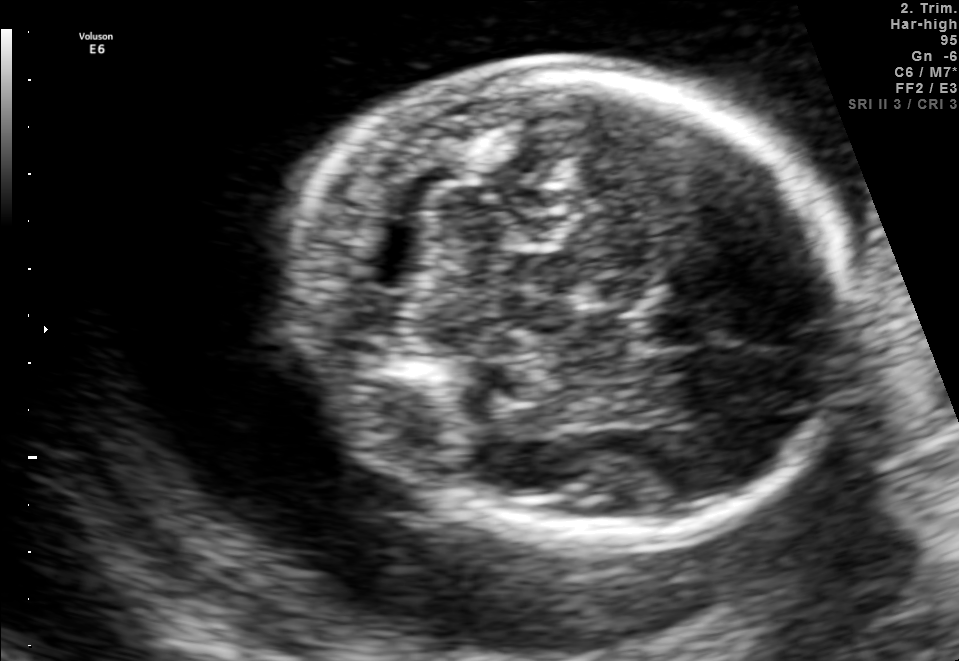
Fetal brain, trans-cerebellum plane. Where is the fetal head?

Head bounding box: [297,63,846,538]